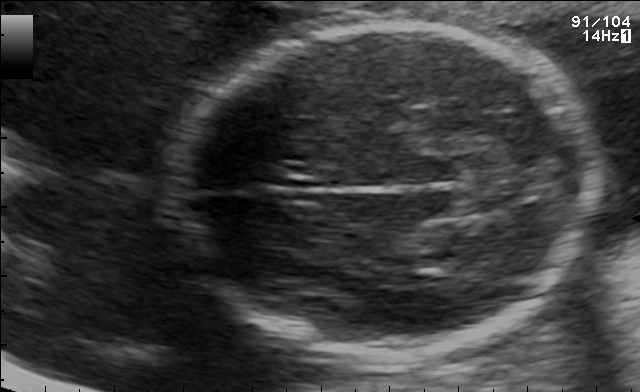
Fetal brain, trans-thalamic plane. Locate the fetal head and, if visible, the cavum septum pellucidum (CSP) and lateral ventricle (LV). Give bounding boxes as [x1,y1,x2,y2].

Head: [169,22,599,356]